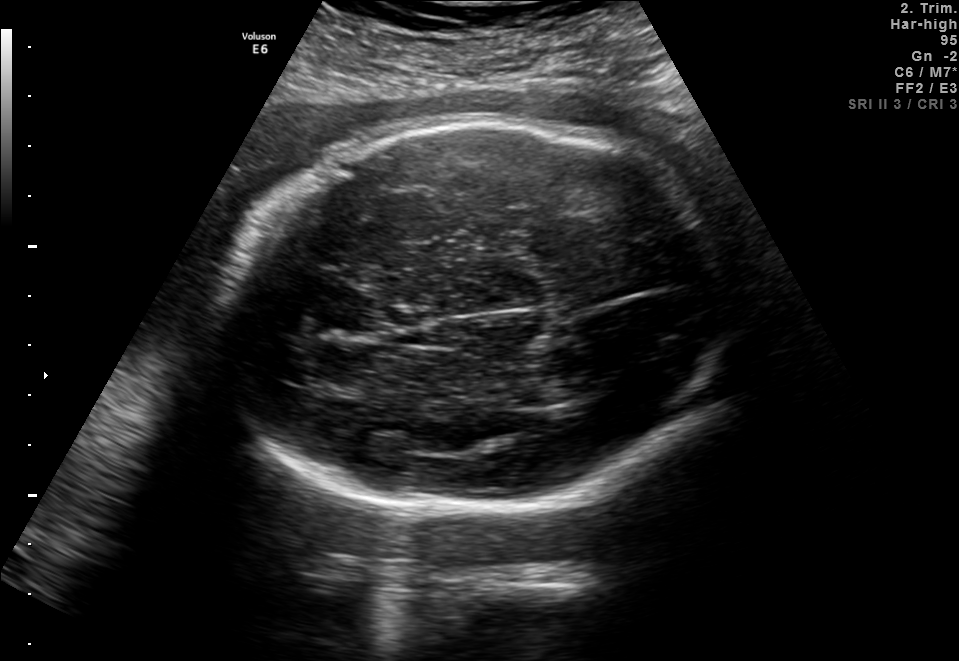
Identify the standard plane in this ultrasound image: fetal abdomen, fetal brain, fetal femur, fetal thorax, maternal cervix, or other. If it's fetal brain and one of the three standard brain planes (trans-thalamic, trans-cerebellum, trans-ventricular), name which.

Fetal brain (trans-thalamic plane)